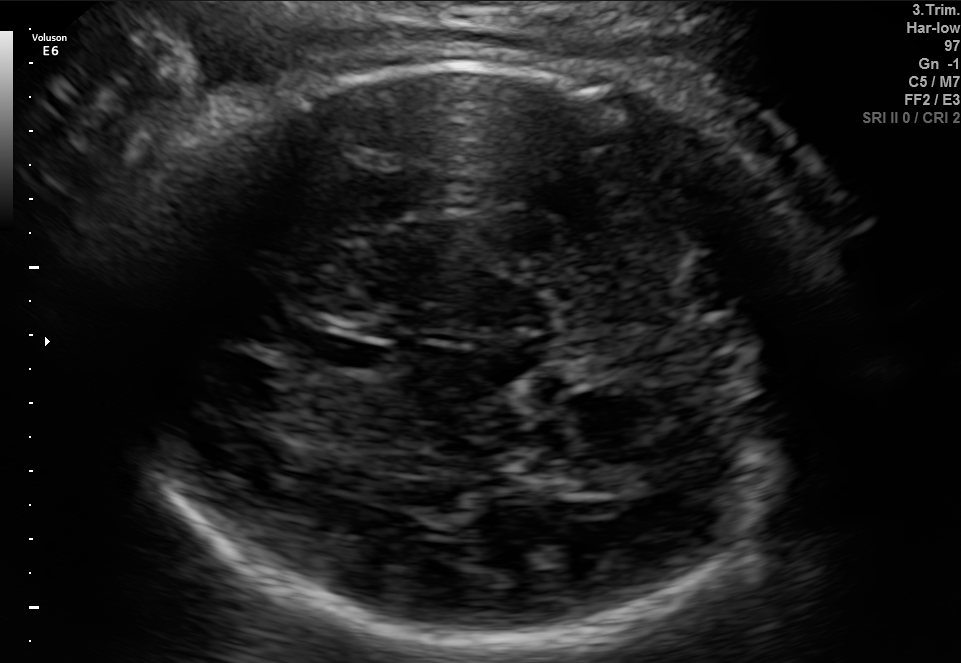
Which standard ultrasound plane is shown: fetal abdomen, fetal brain, fetal femur, fetal thorax, maternal cervix, or other? If it's fetal brain and one of the three standard brain planes (trans-thalamic, trans-cerebellum, trans-ventricular), name which.

Fetal brain (trans-thalamic plane)